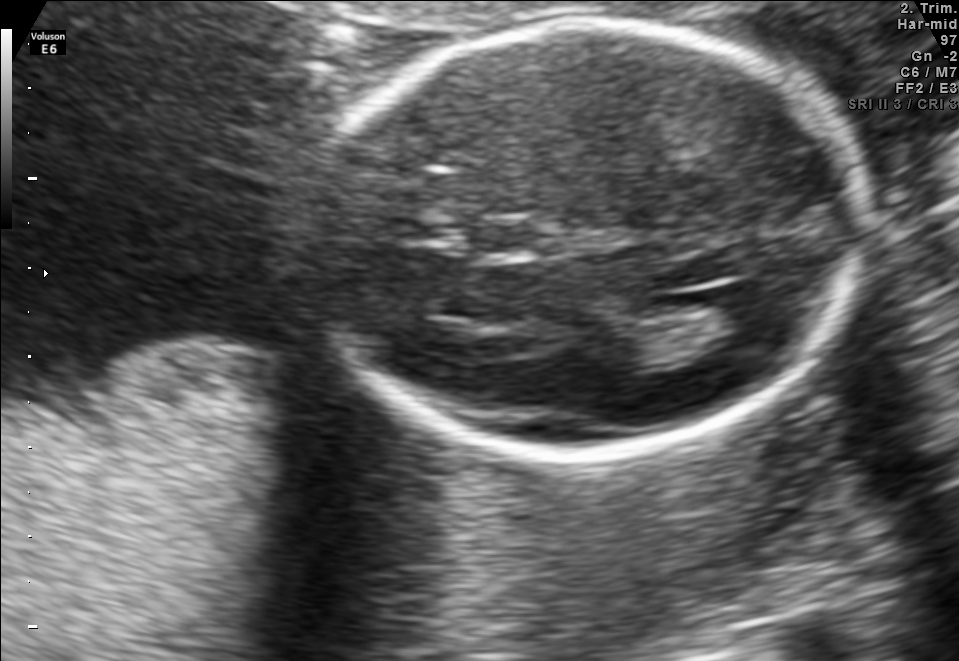
In this fetal brain, trans-ventricular plane, give the bounding box of the lateral ventricle.

[706,272,791,346]